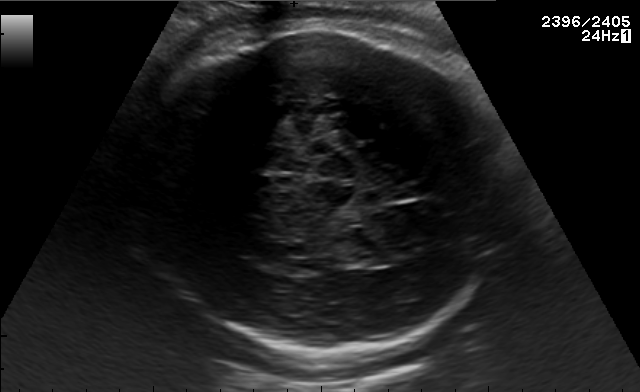
Fetal brain, trans-thalamic plane. Locate the fetal head and, if visible, the cavum septum pellucidum (CSP) and lateral ventricle (LV). Give bounding boxes as [x1,y1,x2,y2].

Head: [139,27,506,353]